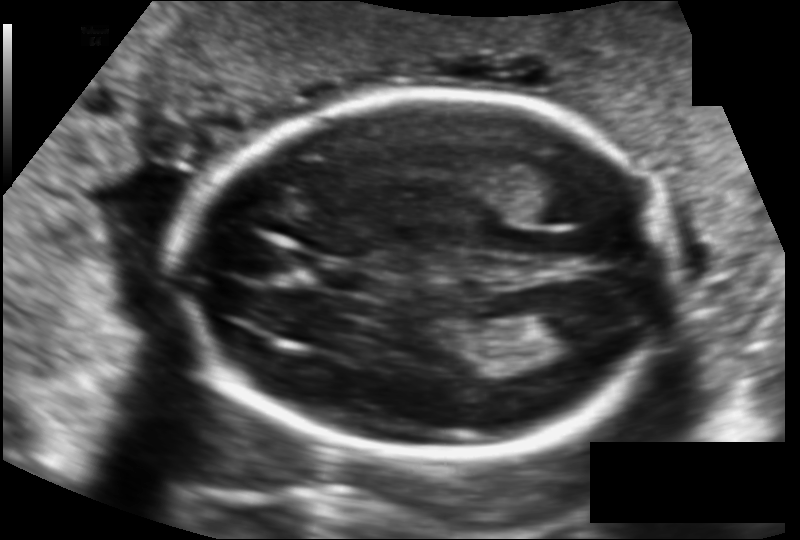
Estimate the fetal head circumference from this 2D ultrasound.

Head circumference: 174.0 mm (image width 98.9 mm).